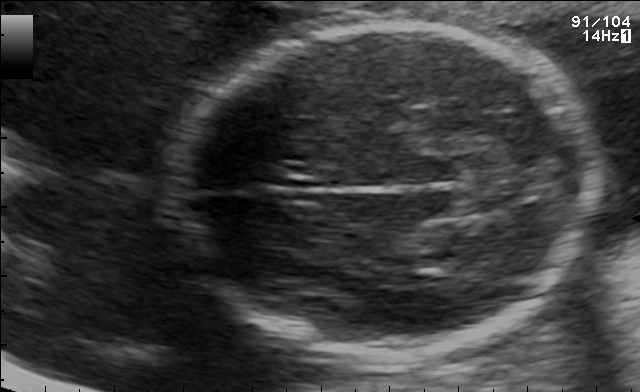
Fetal brain, trans-thalamic plane. Where is the fetal head?

Head bounding box: [169,22,599,356]